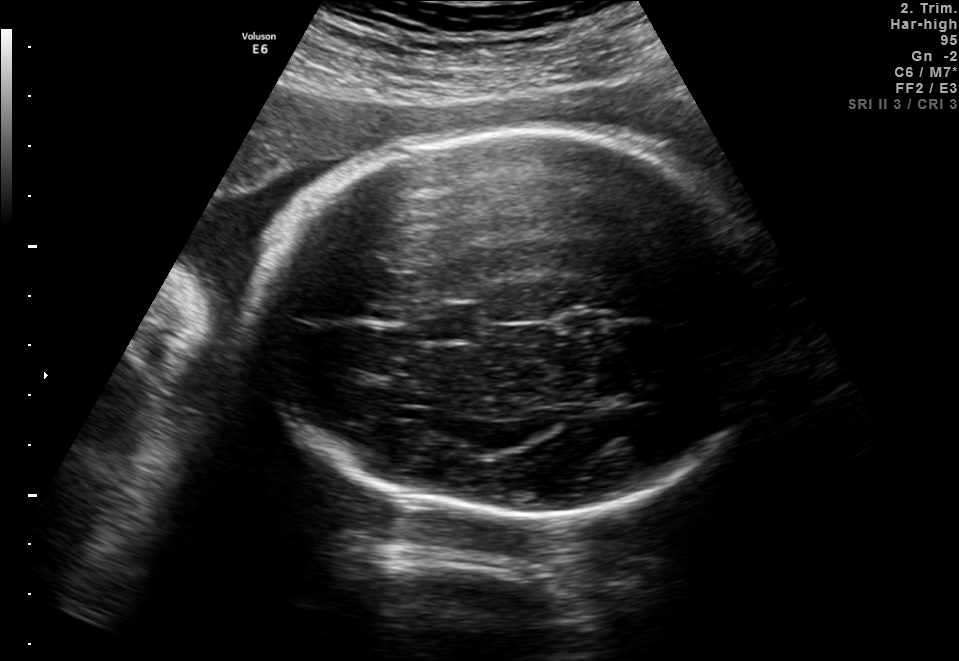
In this fetal brain, trans-thalamic plane, give the bounding box of the cavum septum pellucidum.

[419,304,479,339]